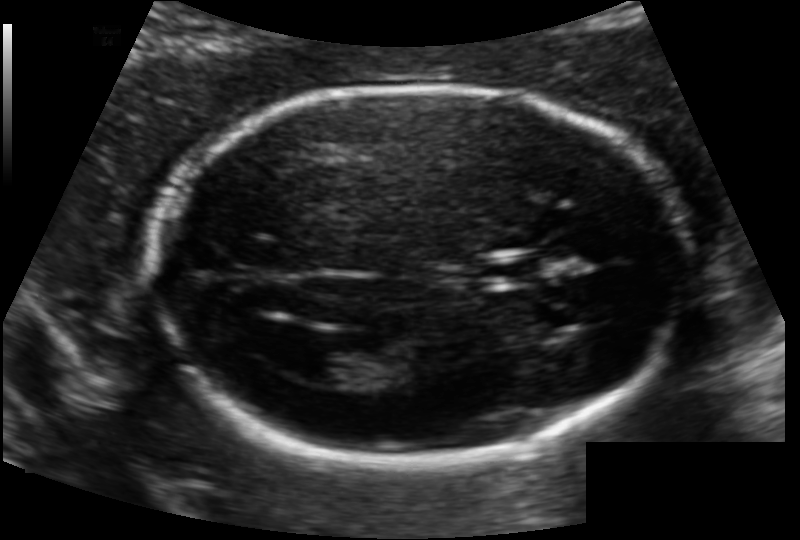
Fetal head ultrasound. Image width: 94.1 mm. Locate the lateral ventricle.

Lateral ventricle: [294,345,364,387]